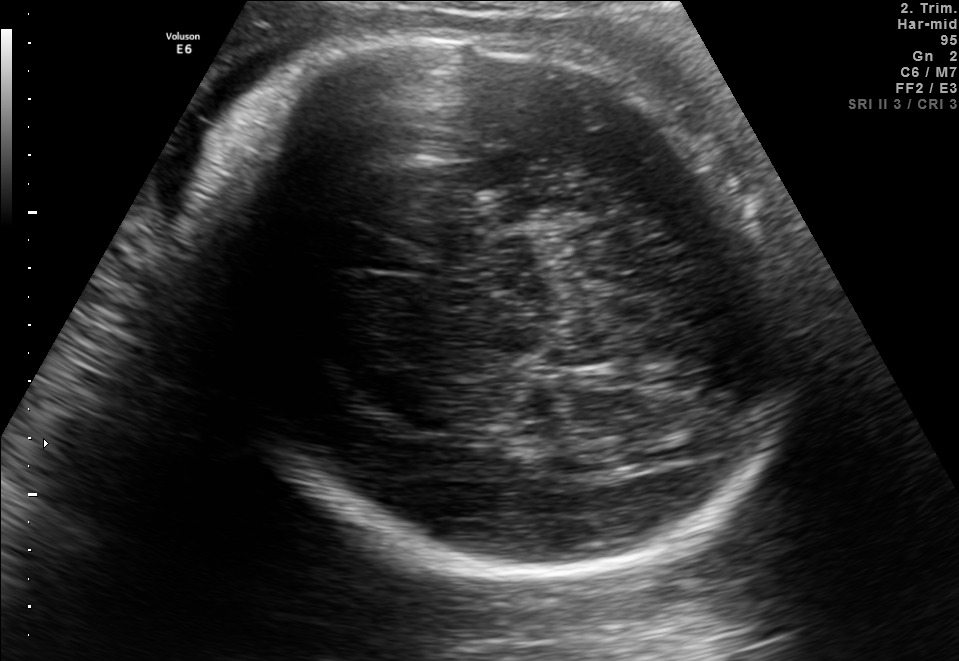
Fetal brain, trans-thalamic plane. Give [x1,y1,x2,y2] bounding boxes for each visible structure among: fetal head, CSP, LV.

Head: [196,23,777,586]